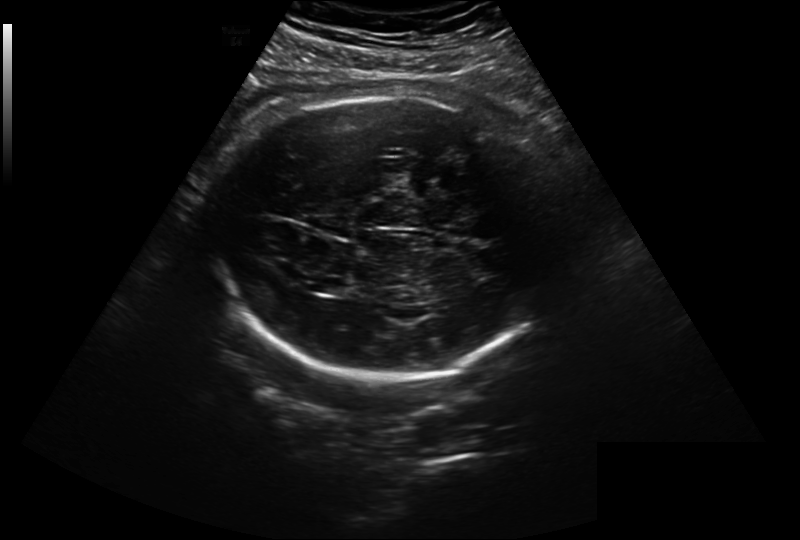
In this fetal head ultrasound, give the bounding box of the fetal head. Image width: 239.2 mm.

[217,95,553,383]